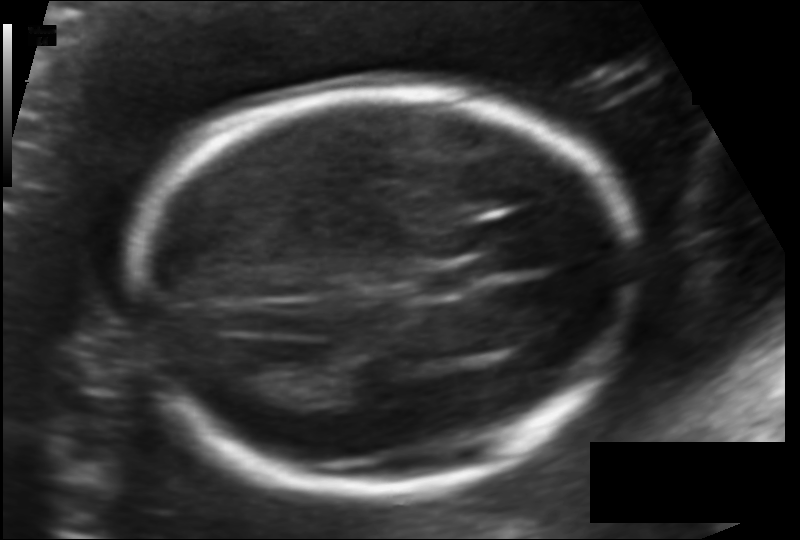
Fetal head ultrasound. Image width: 99.3 mm. Locate the fetal head.

Head: [133,88,636,488]